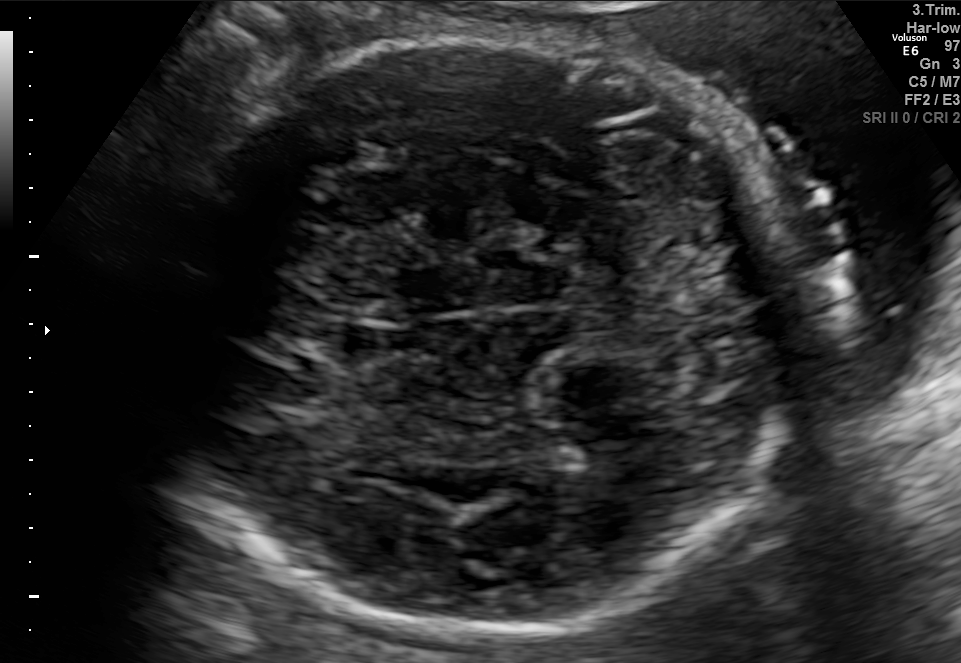
Identify the standard plane in this ultrasound image: fetal abdomen, fetal brain, fetal femur, fetal thorax, maternal cervix, or other. If it's fetal brain and one of the three standard brain planes (trans-thalamic, trans-cerebellum, trans-ventricular), name which.

Fetal brain (trans-thalamic plane)